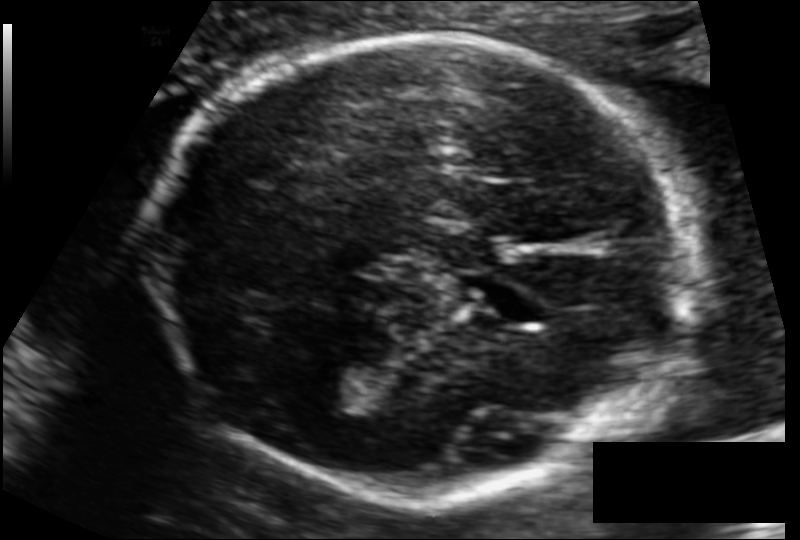
Fetal head ultrasound. Image width: 89.9 mm. Locate the fetal head and, if visible, the cavum septum pellucidum (CSP) and lateral ventricle (LV). Give bounding boxes as [x1,y1,x2,y2].

Head: [152,33,690,495]